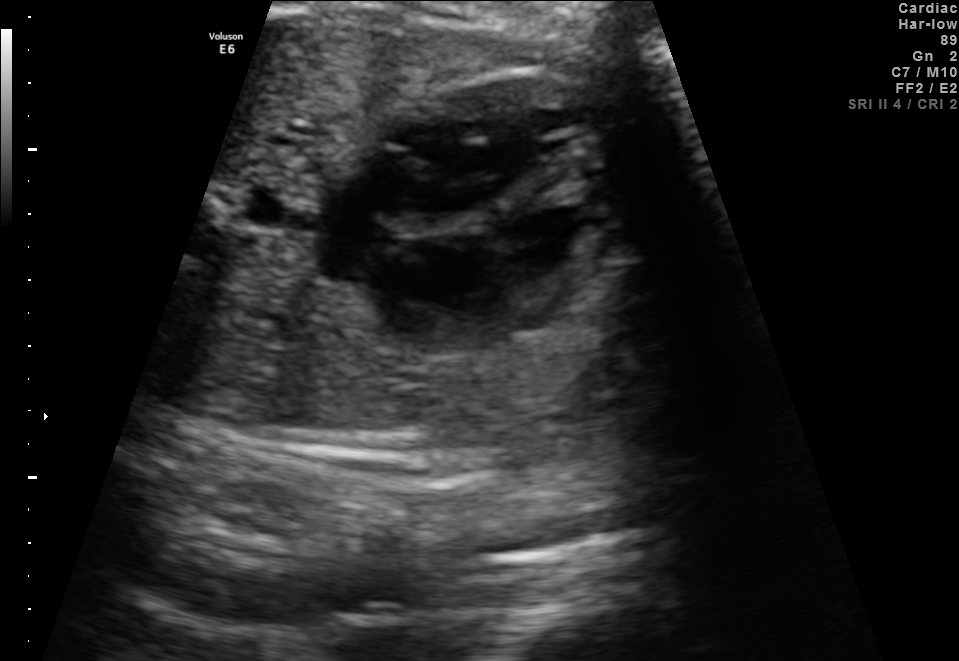
Classify this ultrasound image as one of these — fetal abdomen, fetal brain, fetal femur, fetal thorax, maternal cervix, or other. If it's fetal brain and one of the three standard brain planes (trans-thalamic, trans-cerebellum, trans-ventricular), name which.

Fetal thorax